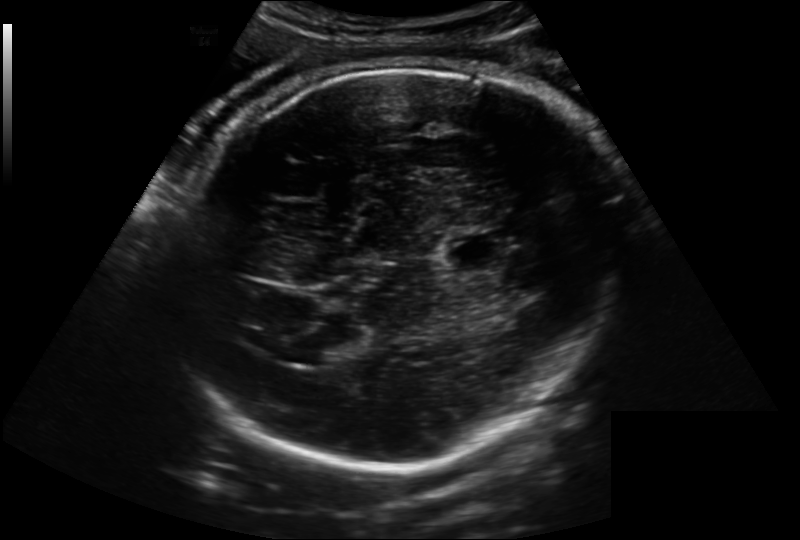
Fetal head ultrasound. Image width: 177.3 mm. Where is the lateral ventricle?

Lateral ventricle bounding box: [295,334,348,367]